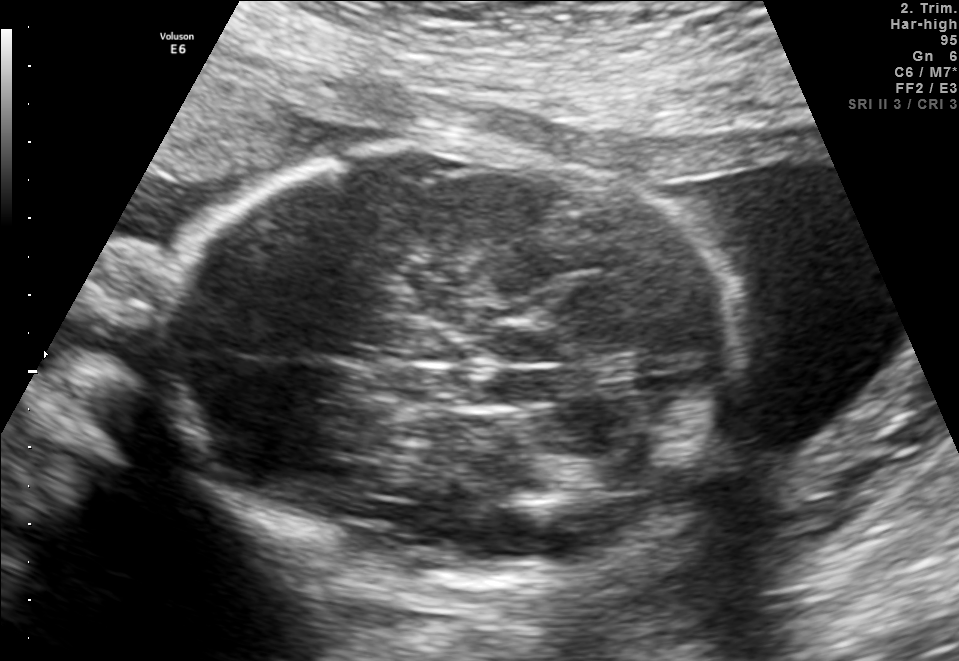
Fetal brain, trans-thalamic plane. Give [x1,y1,x2,y2] bounding boxes for each visible structure among: fetal head, CSP, LV.

Head: [158,135,741,600]